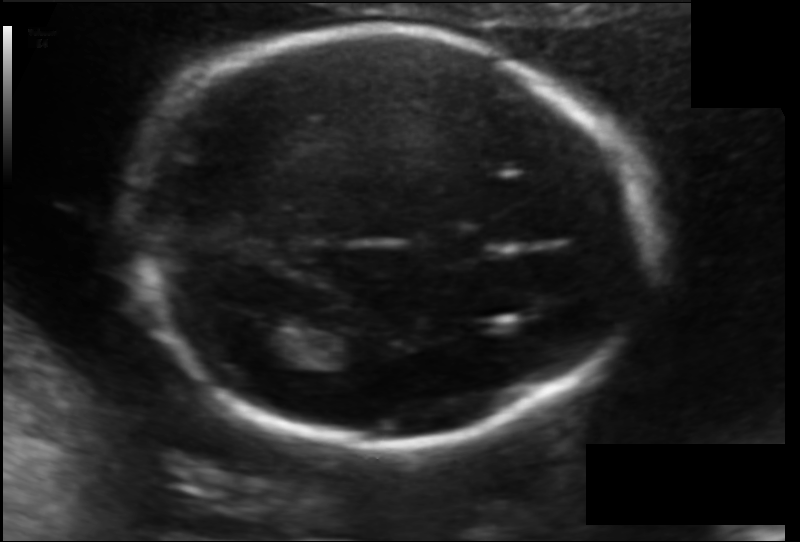
Measure the fetal head circumference shown in this ultrasound image. Image width: 91.4 mm.

Head circumference: 174.5 mm.